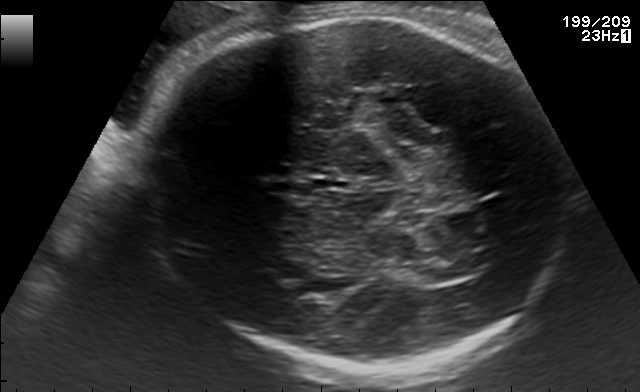
In this fetal brain, trans-thalamic plane, give the bounding box of the lateral ventricle.

[416,257,473,288]